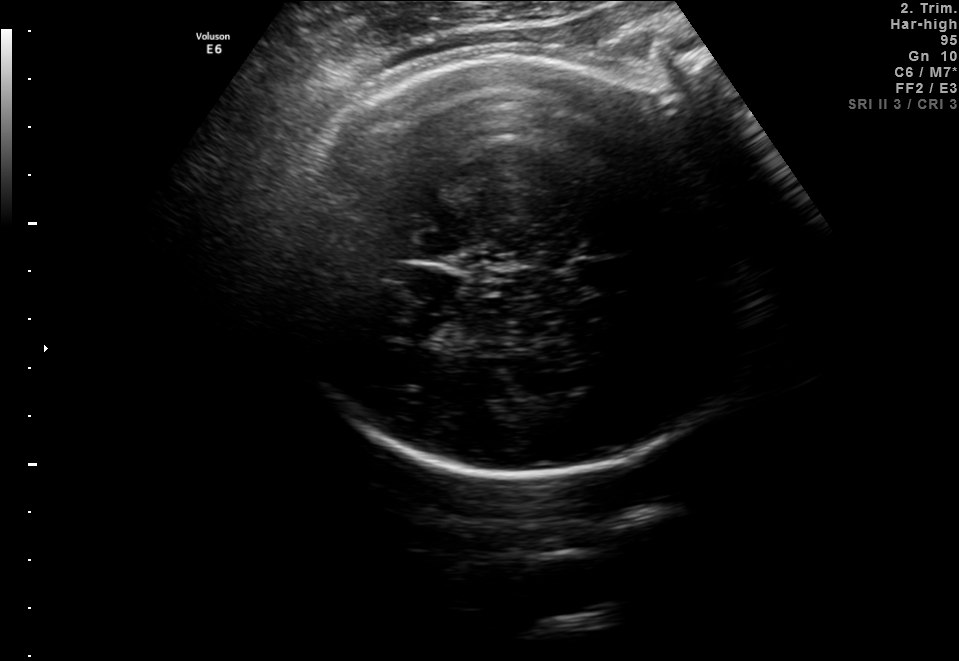
In this fetal brain, trans-thalamic plane, give the bounding box of the fetal head.

[277,56,758,473]